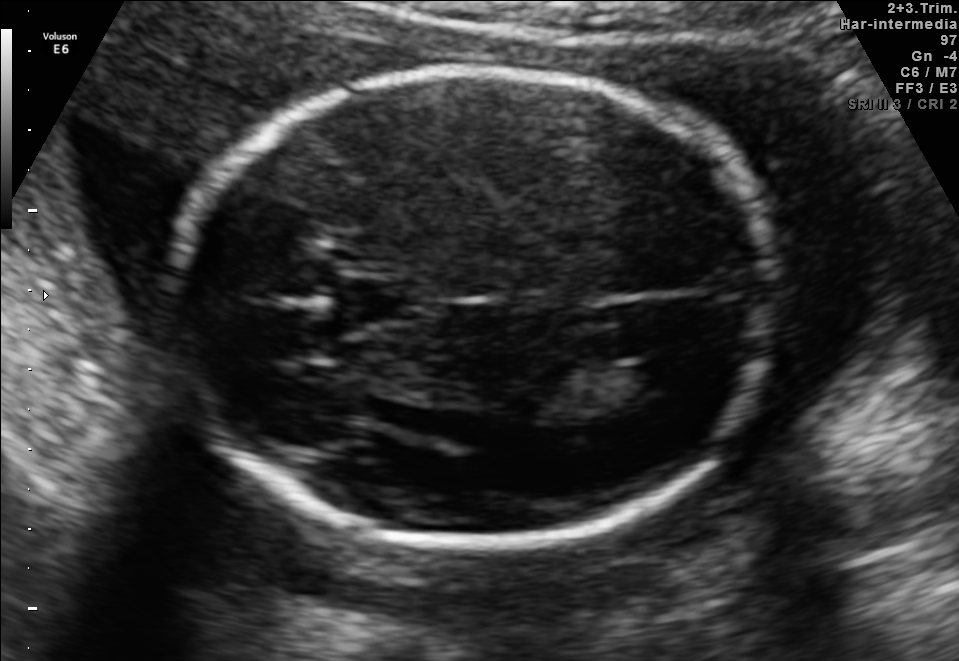
In this fetal brain, trans-ventricular plane, give the bounding box of the lateral ventricle.

[619,353,690,403]